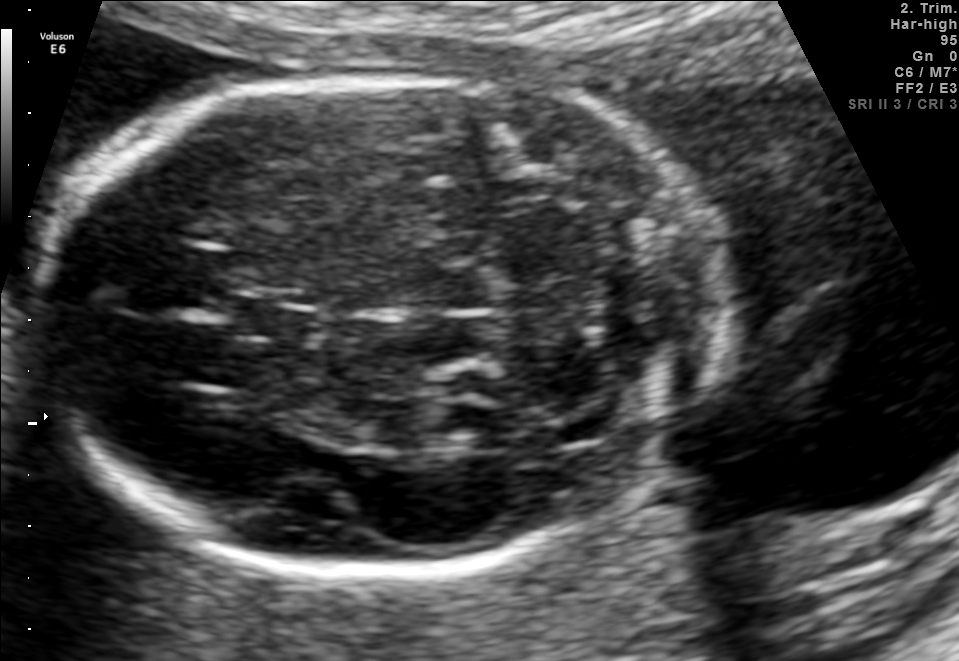
Fetal brain, trans-cerebellum plane. Give [x1,y1,x2,y2] bounding boxes for each visible structure among: fetal head, CSP, LV.

Head: [37,71,728,574]
CSP: [232,295,321,345]